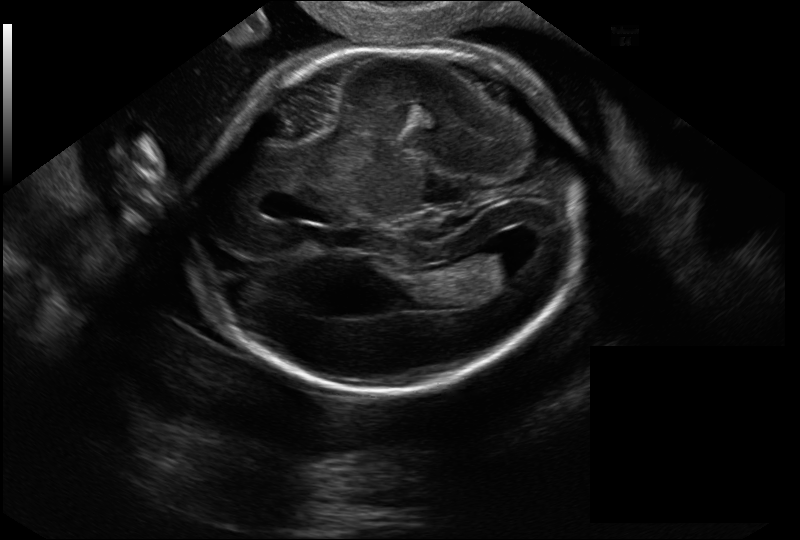
Fetal head ultrasound. Image width: 115.6 mm. Where is the fetal head?

Head bounding box: [194,48,587,392]